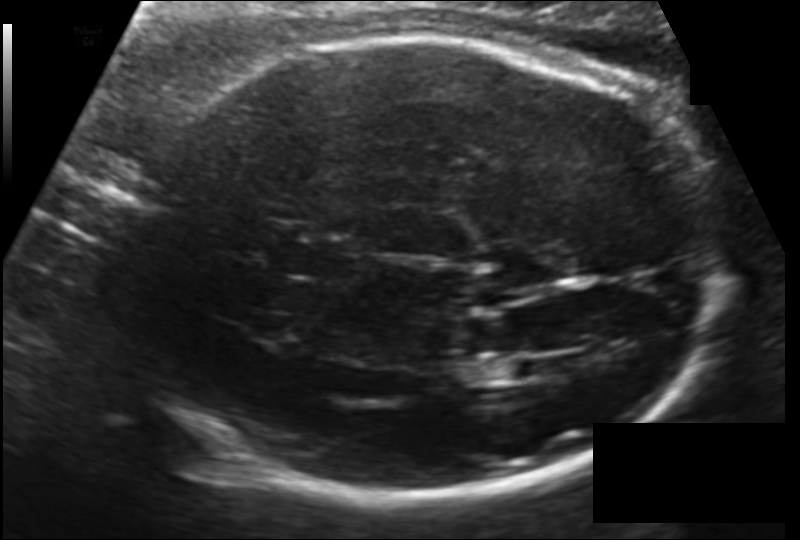
In this fetal head ultrasound, give the bounding box of the cavum septum pellucidum. Image width: 120.6 mm.

[282,241,355,277]